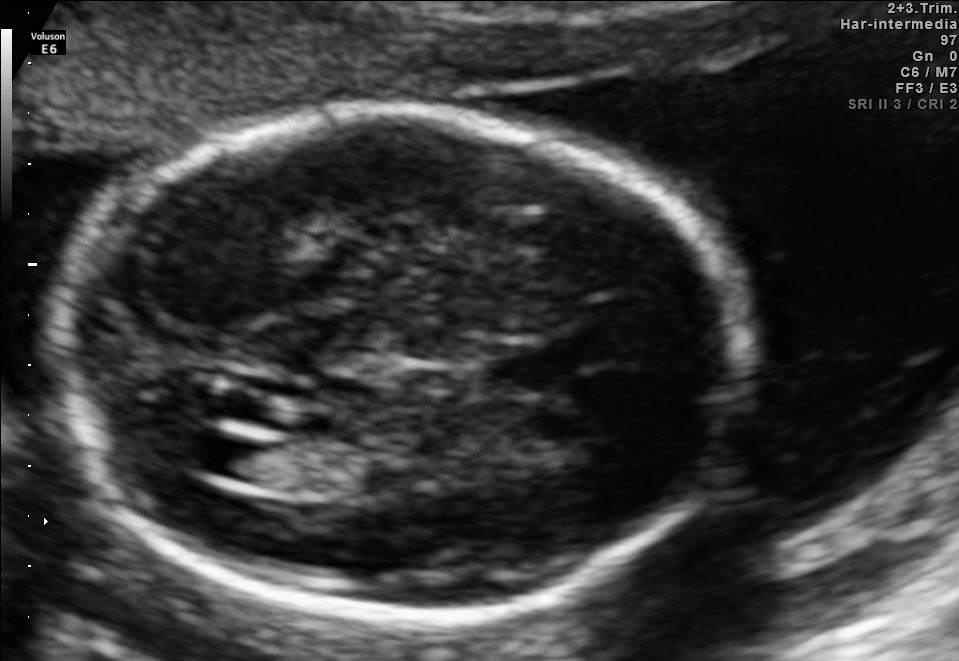
Fetal brain, trans-ventricular plane. Locate the lateral ventricle.

Lateral ventricle: [197,429,272,485]